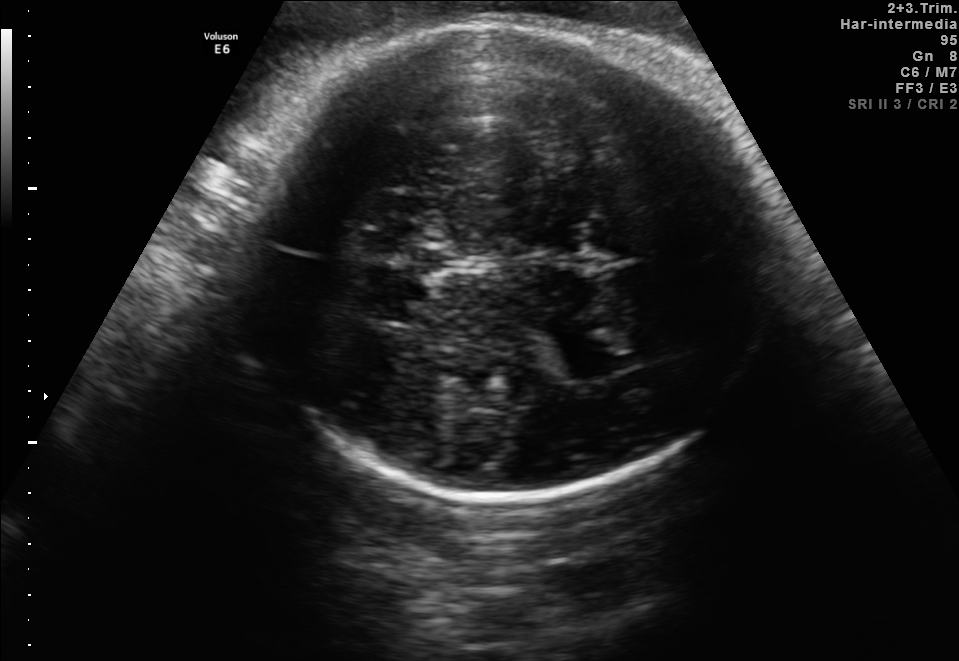
Fetal brain, trans-thalamic plane. Locate the fetal head and, if visible, the cavum septum pellucidum (CSP) and lateral ventricle (LV). Give bounding boxes as [x1,y1,x2,y2].

Head: [240,24,781,501]